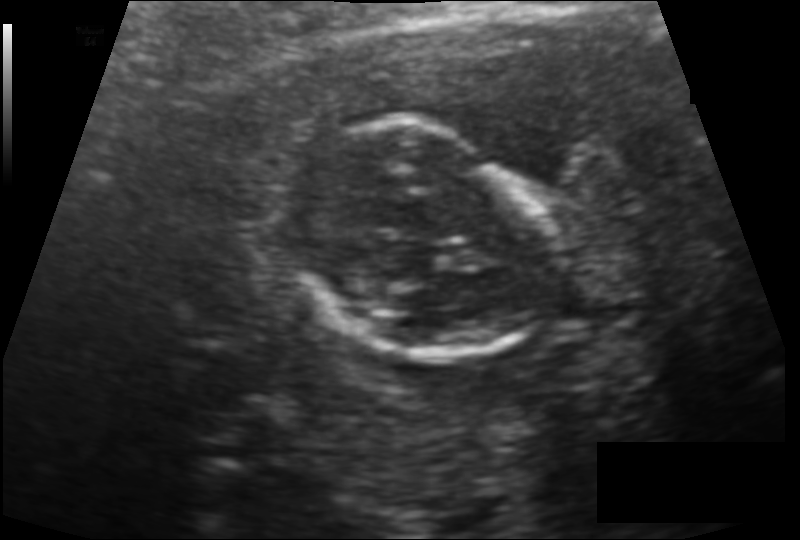
Fetal head ultrasound. Image width: 91.6 mm. Locate the fetal head and, if visible, the cavum septum pellucidum (CSP) and lateral ventricle (LV). Give bounding boxes as [x1,y1,x2,y2].

Head: [283,122,552,361]